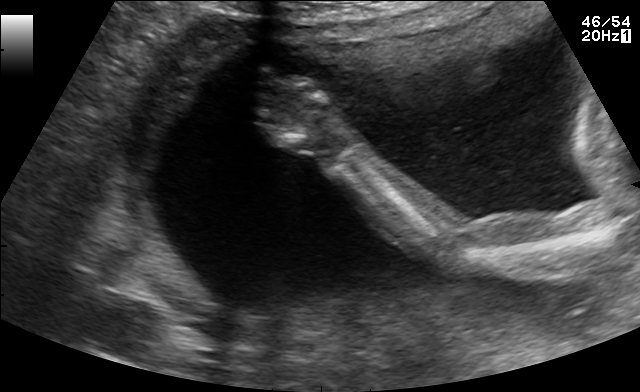
Classify this ultrasound image as one of these — fetal abdomen, fetal brain, fetal femur, fetal thorax, maternal cervix, or other. If it's fetal brain and one of the three standard brain planes (trans-thalamic, trans-cerebellum, trans-ventricular), name which.

Other